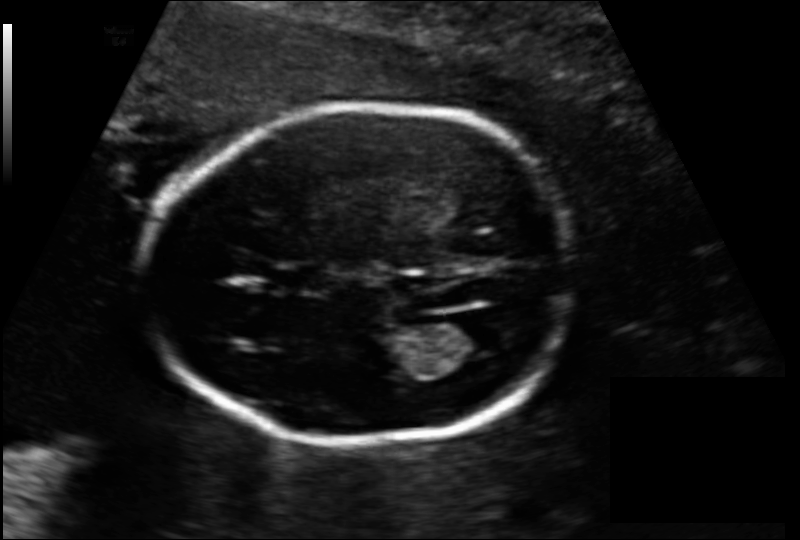
In this fetal head ultrasound, give bounding boxes for the head outline, cavum septum pellucidum (CSP), and lateral ventricle (LV), where visible. Image width: 109.4 mm.

Head: [148,105,571,444]
CSP: [267,264,328,291]
Lateral ventricle: [435,304,510,364]